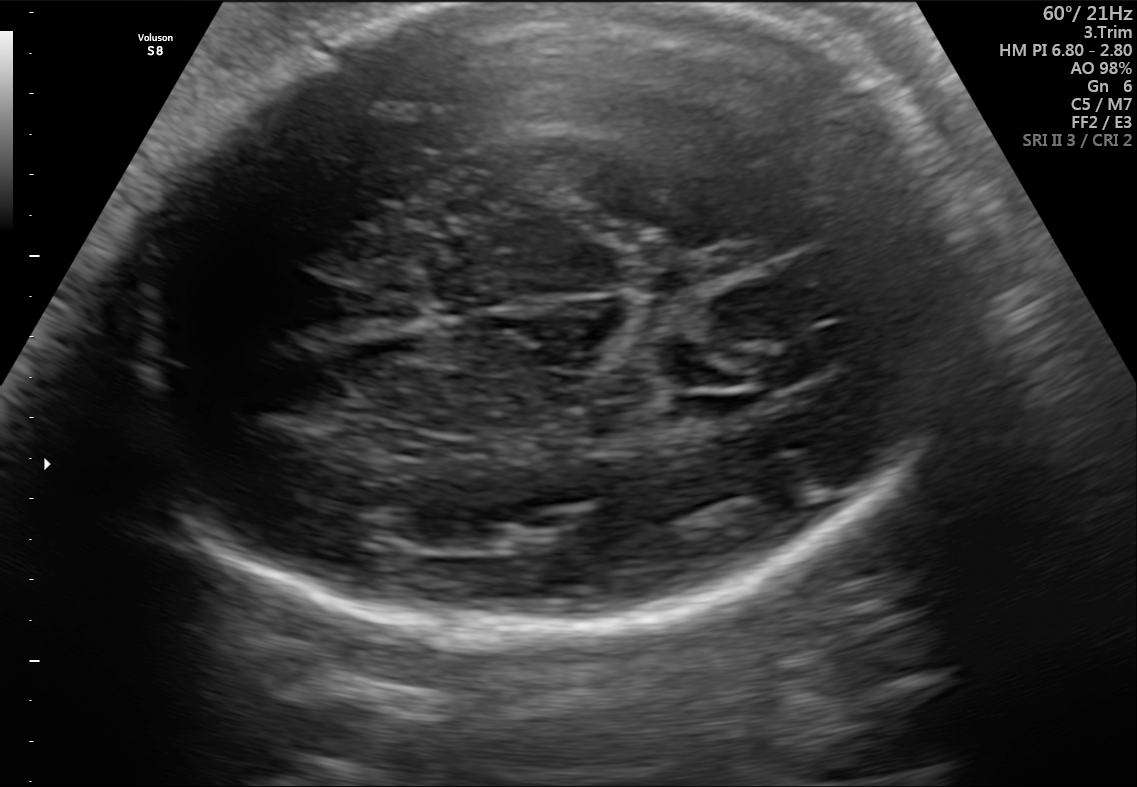
Fetal brain, trans-ventricular plane. Locate the fetal head.

Head: [98,4,986,638]